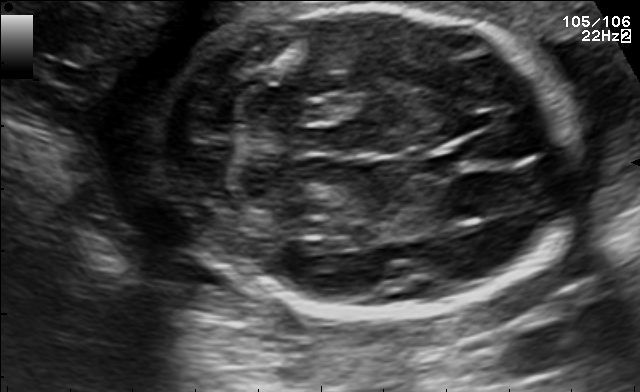
In this fetal brain, trans-cerebellum plane, give the bounding box of the cavum septum pellucidum.

[415,142,476,184]